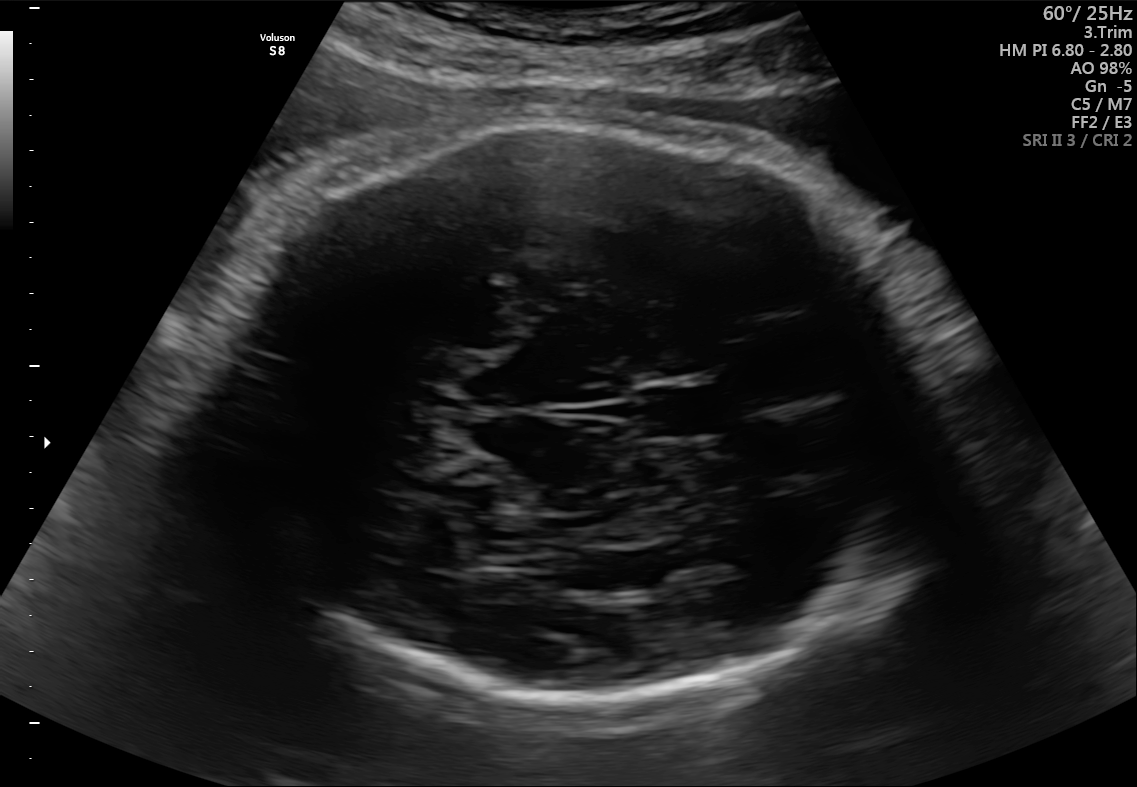
In this fetal brain, trans-thalamic plane, give the bounding box of the fetal head.

[215,124,930,701]